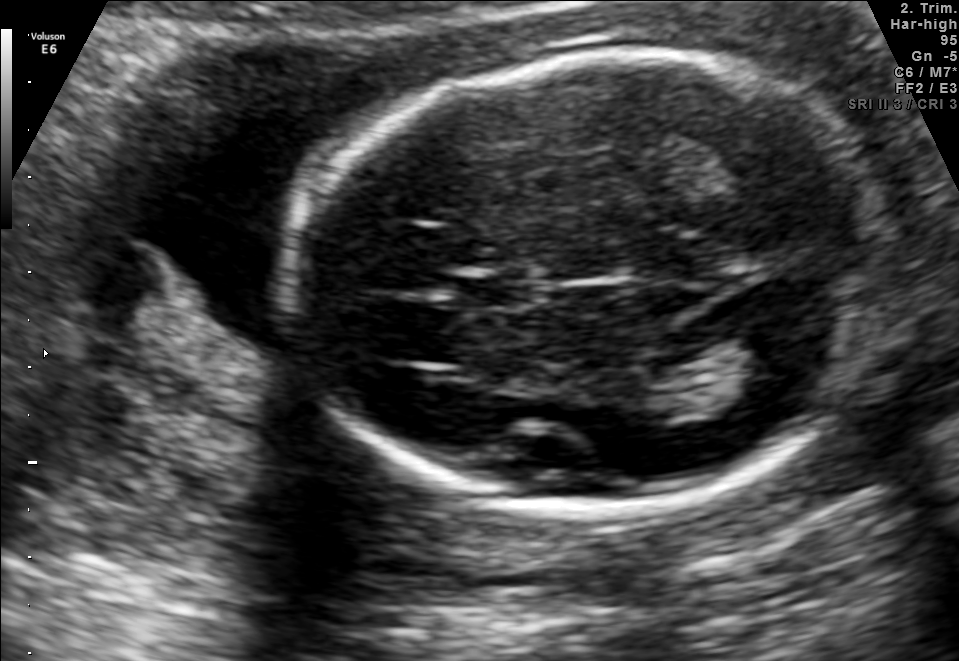
In this fetal brain, trans-thalamic plane, give bounding boxes for the head outline, cavum septum pellucidum (CSP), and lateral ventricle (LV), where visible.

Head: [290,53,885,518]
CSP: [461,278,529,306]
Lateral ventricle: [692,330,820,418]